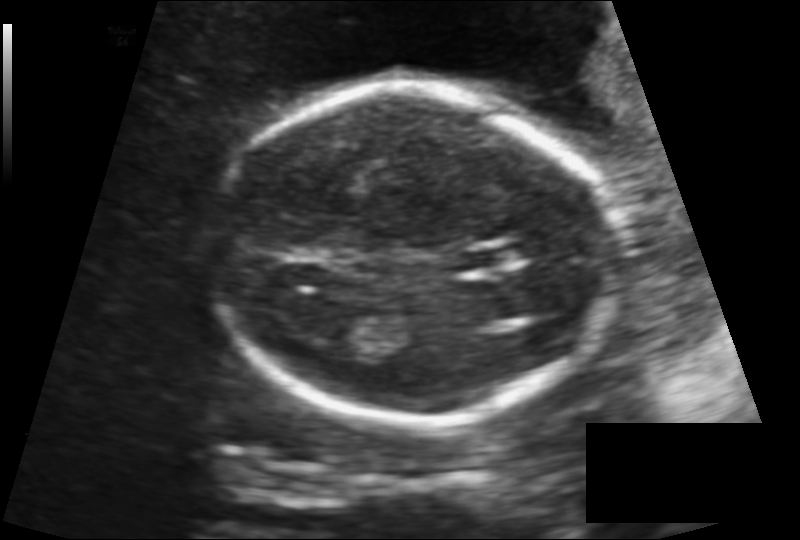
In this fetal head ultrasound, give bounding boxes for the head outline, cavum septum pellucidum (CSP), and lateral ventricle (LV), where visible. Image width: 110.1 mm.

Head: [215,89,616,426]
CSP: [456,241,522,275]
Lateral ventricle: [314,299,376,346]